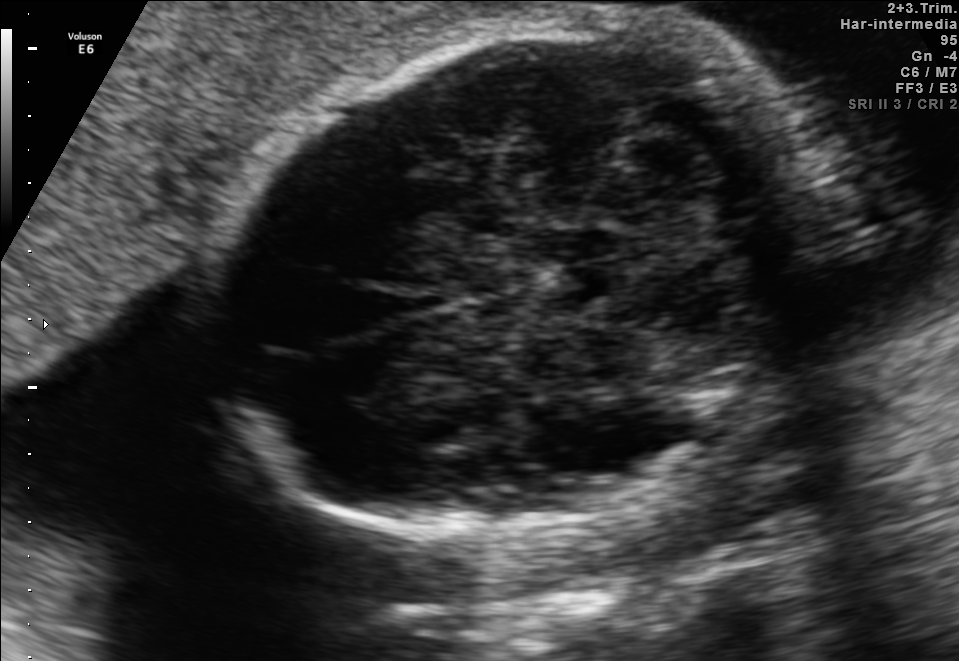
This is a 2D ultrasound frame. Does it show fetal abdomen, fetal brain, fetal femur, fetal thorax, maternal cervix, or other? If it's fetal brain and one of the three standard brain planes (trans-thalamic, trans-cerebellum, trans-ventricular), name which.

Fetal brain (trans-cerebellum plane)